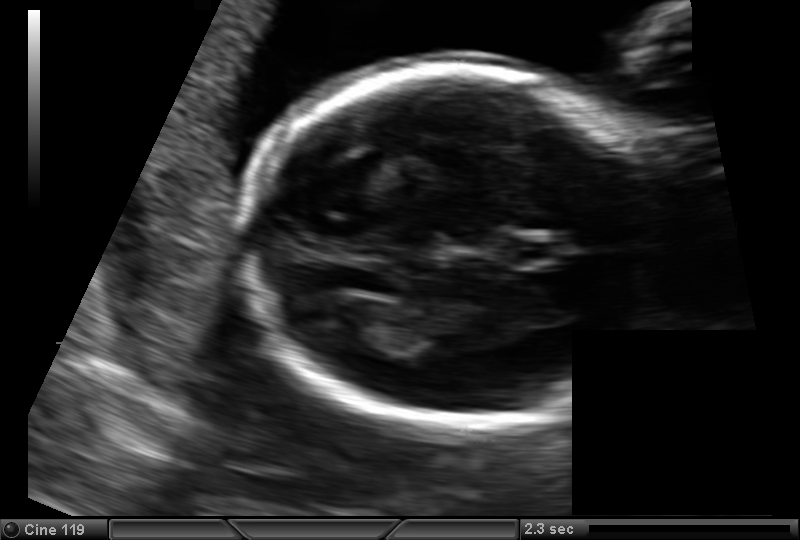
Fetal head ultrasound. Image width: 103.2 mm. Locate the fetal head and, if visible, the cavum septum pellucidum (CSP) and lateral ventricle (LV). Give bounding boxes as [x1,y1,x2,y2].

Head: [246,65,664,424]
CSP: [507,234,562,269]
Lateral ventricle: [307,292,379,346]